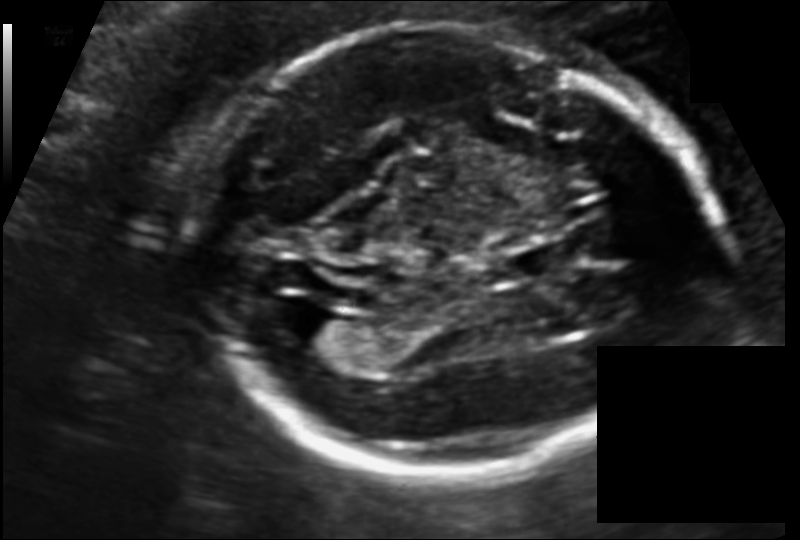
Fetal head ultrasound. Image width: 94.5 mm. Give [x1,y1,x2,y2] bounding boxes for each visible structure among: fetal head, CSP, LV.

Head: [192,20,705,475]
CSP: [507,238,576,285]
Lateral ventricle: [284,302,357,362]